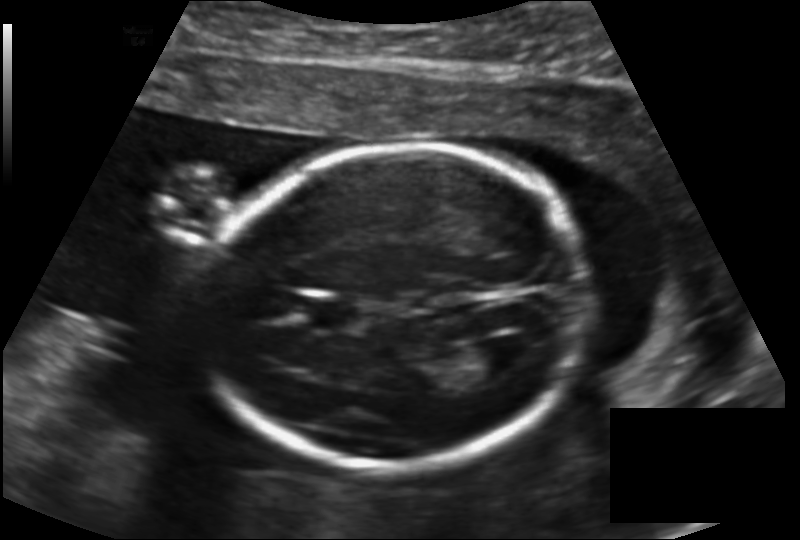
Fetal head ultrasound. Image width: 117.6 mm. Locate the lateral ventricle.

Lateral ventricle: [464,329,537,382]